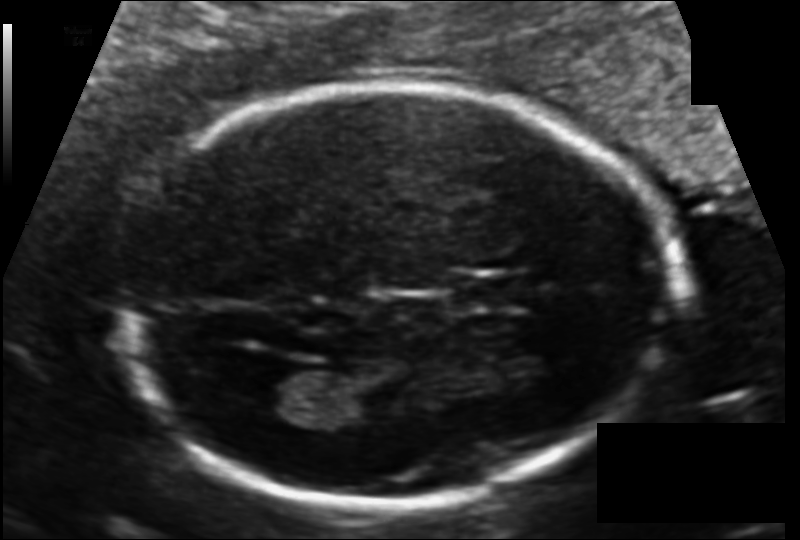
Fetal head ultrasound. Image width: 90.0 mm. Where is the lateral ventricle?

Lateral ventricle bounding box: [237,355,337,430]